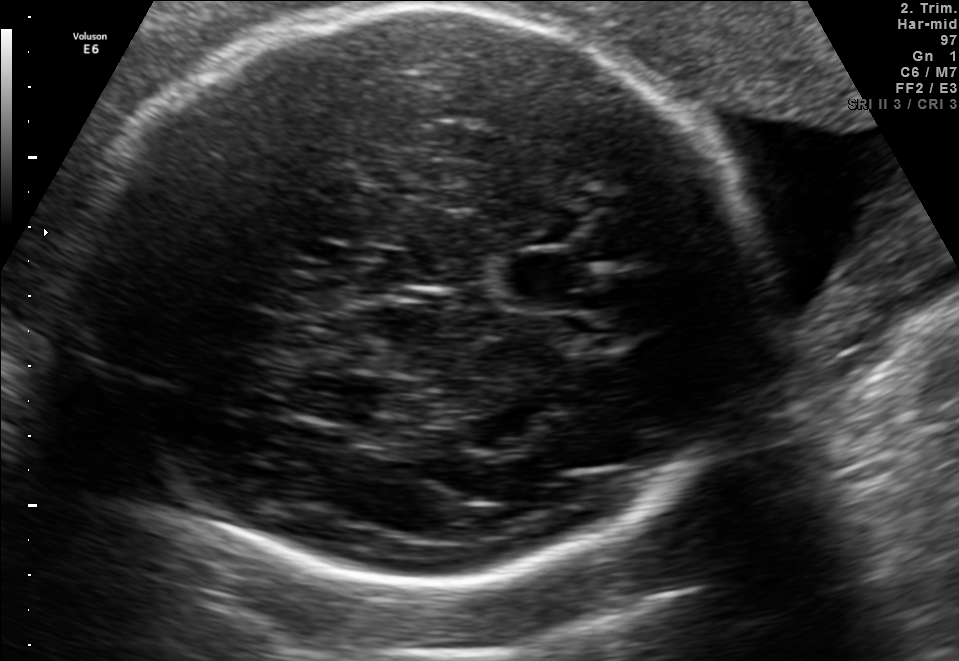
Fetal brain, trans-thalamic plane. Where is the cavum septum pellucidum?

CSP bounding box: [502,251,597,310]